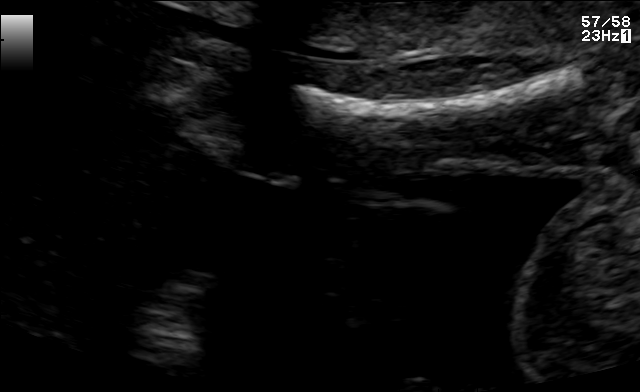
This is a 2D ultrasound frame. Does it show fetal abdomen, fetal brain, fetal femur, fetal thorax, maternal cervix, or other? If it's fetal brain and one of the three standard brain planes (trans-thalamic, trans-cerebellum, trans-ventricular), name which.

Fetal femur